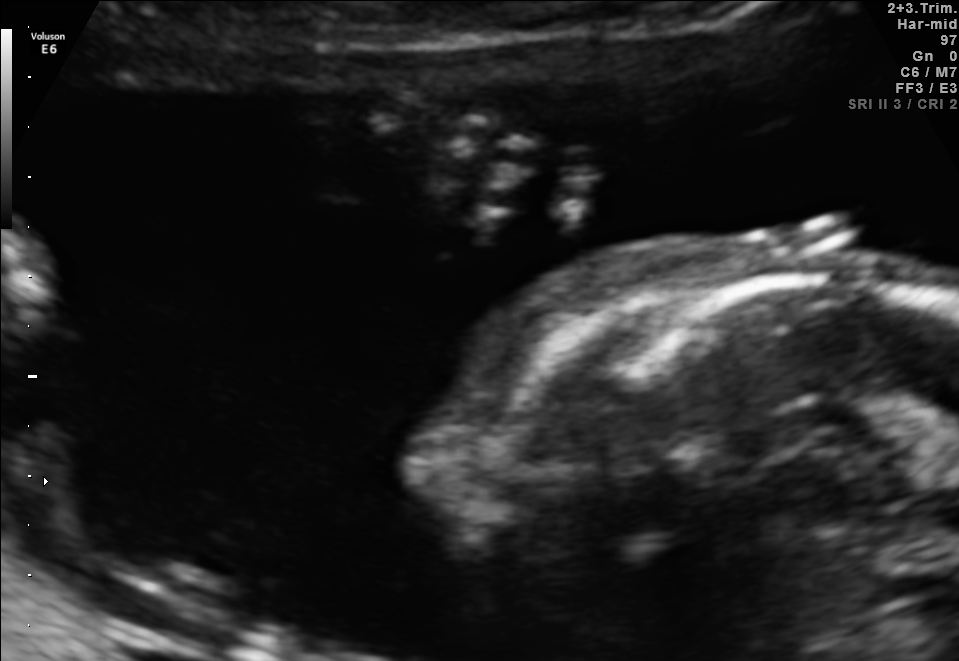
Which standard ultrasound plane is shown: fetal abdomen, fetal brain, fetal femur, fetal thorax, maternal cervix, or other? If it's fetal brain and one of the three standard brain planes (trans-thalamic, trans-cerebellum, trans-ventricular), name which.

Other